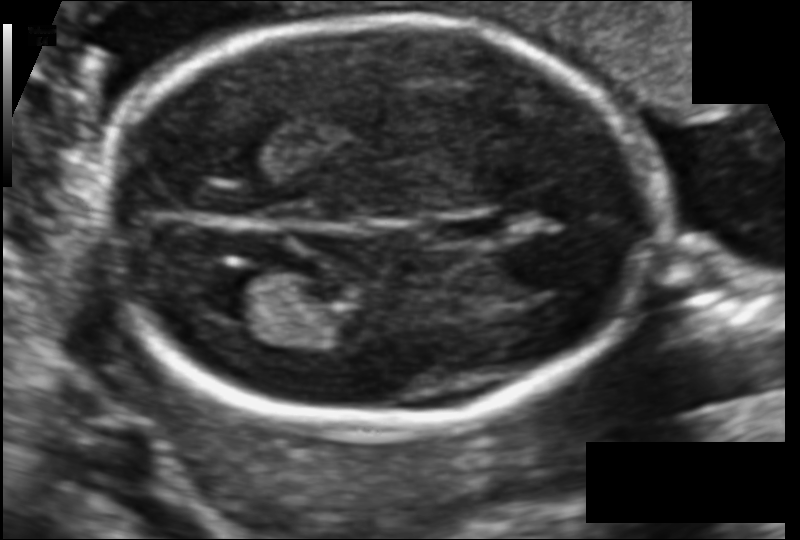
Estimate the fetal head circumference from this 2D ultrasound.

Head circumference: 165.0 mm (image width 84.6 mm).